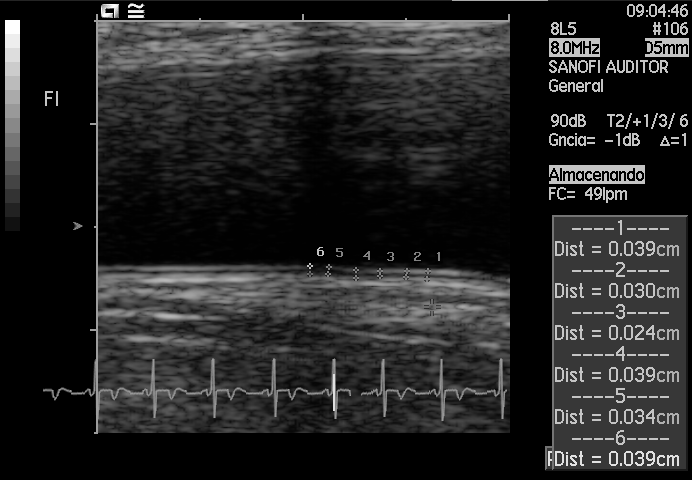
Classify this ultrasound image as one of these — fetal abdomen, fetal brain, fetal femur, fetal thorax, maternal cervix, or other. If it's fetal brain and one of the three standard brain planes (trans-thalamic, trans-cerebellum, trans-ventricular), name which.

Other